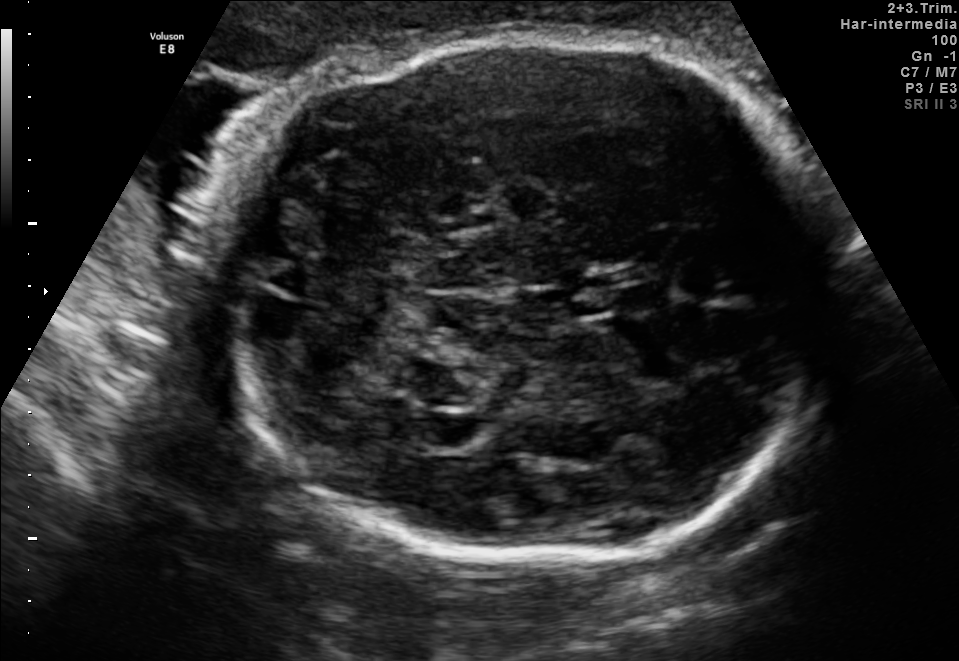
Fetal brain, trans-cerebellum plane. Where is the fetal head?

Head bounding box: [231,37,834,568]